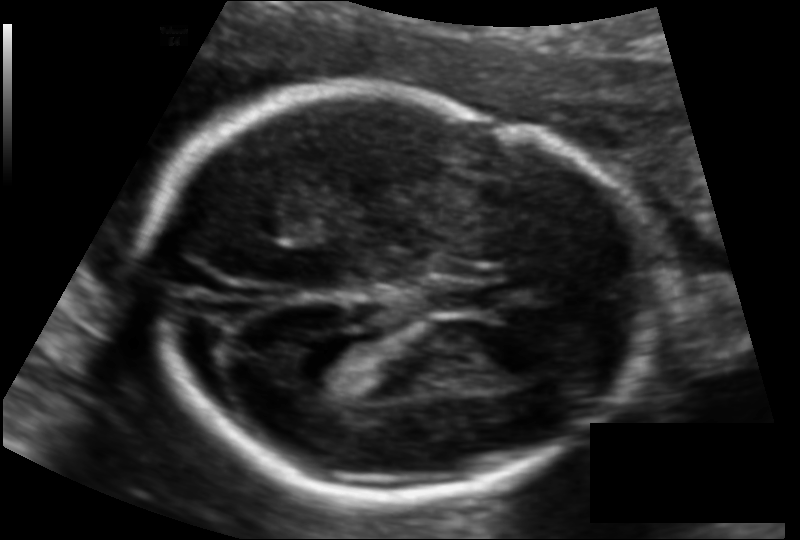
Fetal head ultrasound. Image width: 93.9 mm. Where is the fetal head?

Head bounding box: [136,94,642,495]